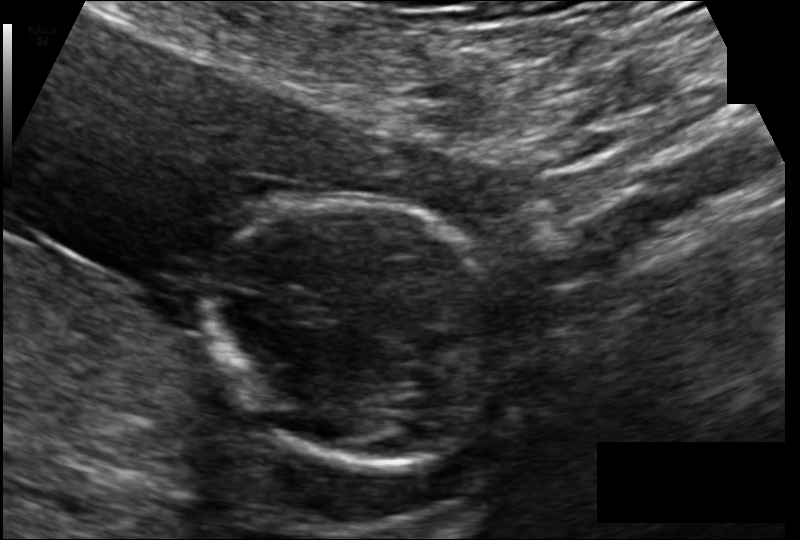
In this fetal head ultrasound, give the bounding box of the fetal head. Image width: 81.2 mm.

[201,200,534,466]